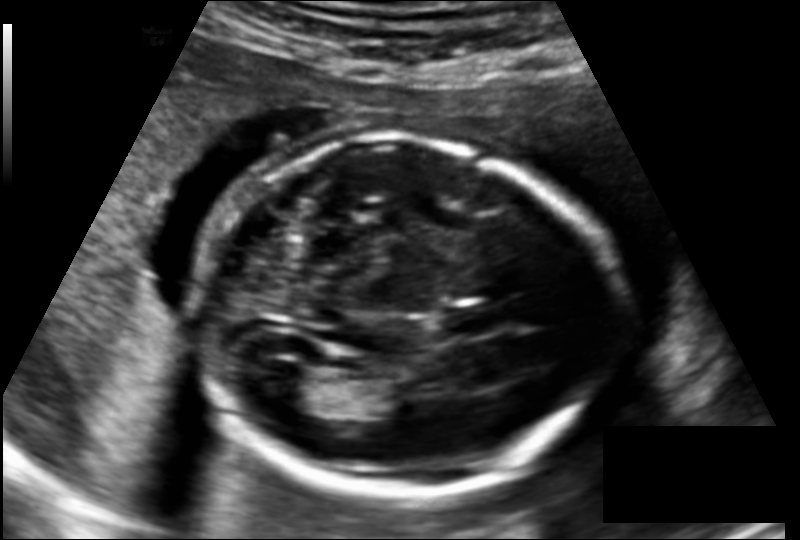
In this fetal head ultrasound, give the bounding box of the lateral ventricle. Image width: 115.9 mm.

[257,359,321,410]